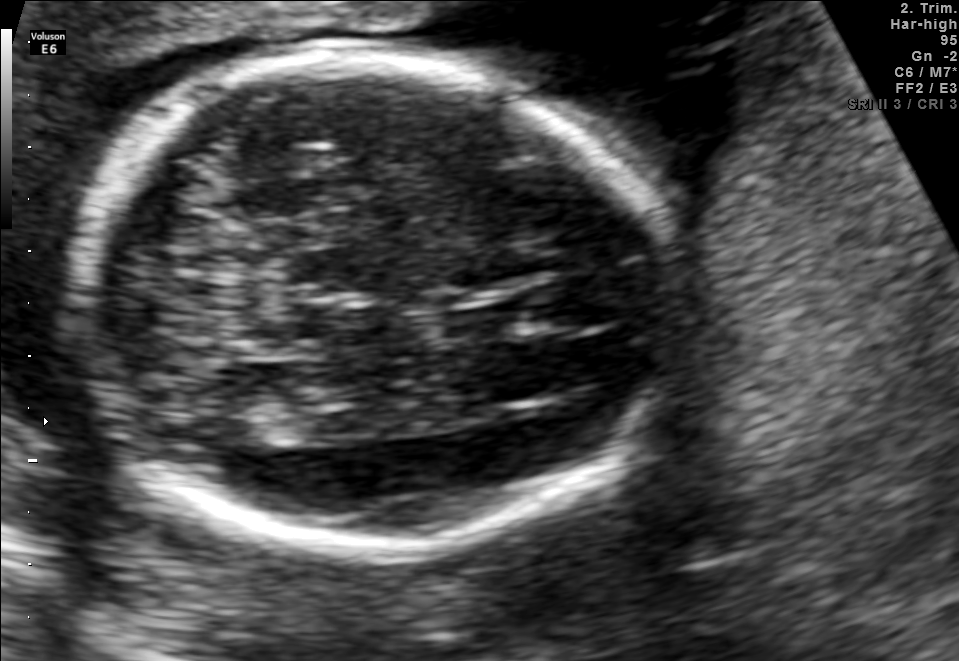
Fetal brain, trans-thalamic plane. Where is the fetal head?

Head bounding box: [71,56,688,555]